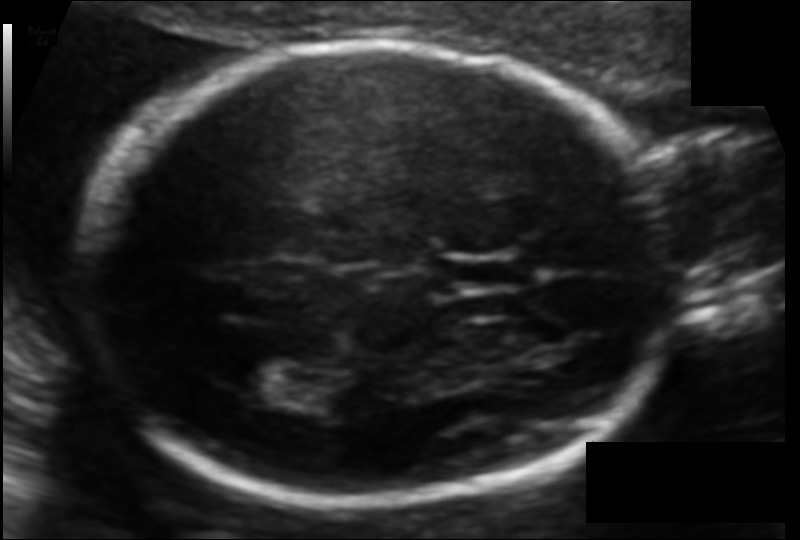
Fetal head ultrasound. Image width: 83.2 mm. Locate the fetal head and, if visible, the cavum septum pellucidum (CSP) and lateral ventricle (LV). Give bounding boxes as [x1,y1,x2,y2].

Head: [82,42,685,502]
CSP: [434,253,527,290]
Lateral ventricle: [225,344,304,401]